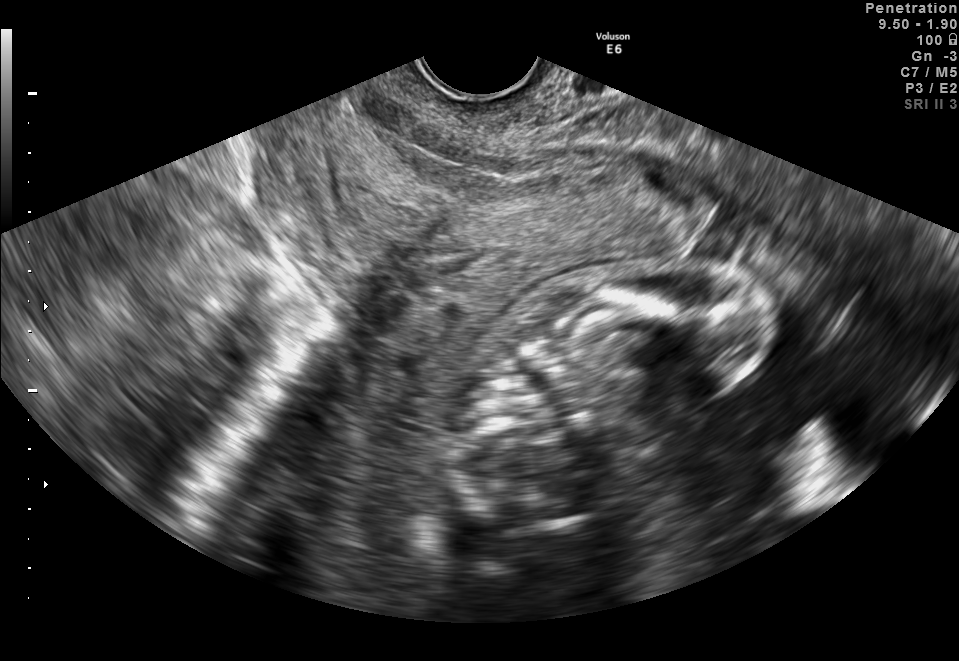
This is a 2D ultrasound frame. Does it show fetal abdomen, fetal brain, fetal femur, fetal thorax, maternal cervix, or other? If it's fetal brain and one of the three standard brain planes (trans-thalamic, trans-cerebellum, trans-ventricular), name which.

Maternal cervix